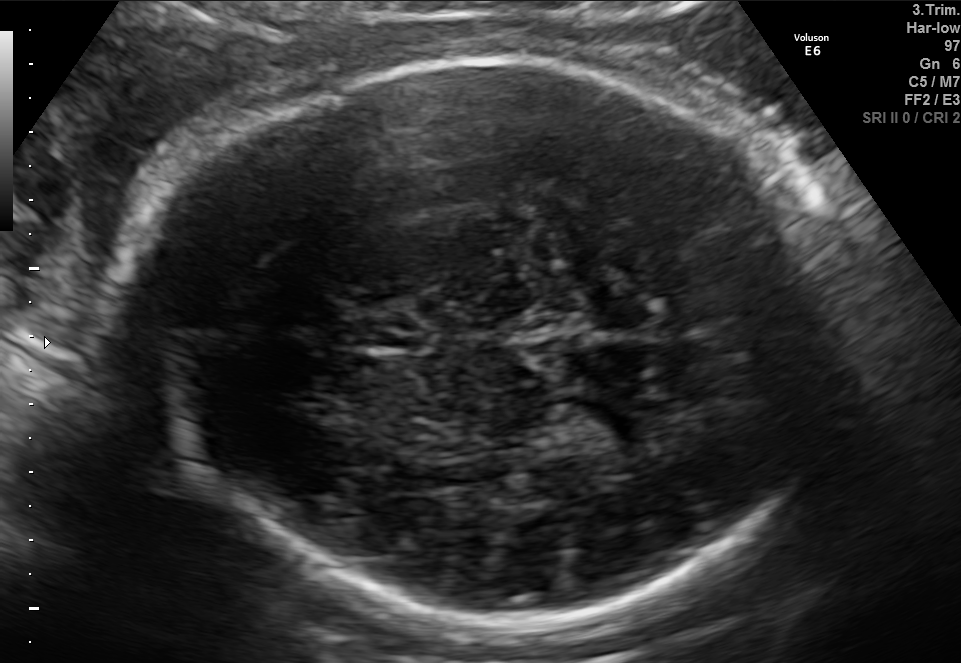
Fetal brain, trans-thalamic plane. Locate the fetal head.

Head: [123,57,844,620]